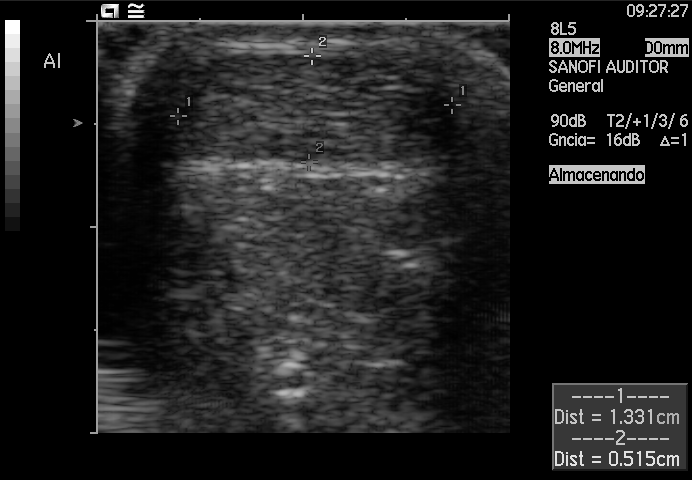
This is a 2D ultrasound frame. Does it show fetal abdomen, fetal brain, fetal femur, fetal thorax, maternal cervix, or other? If it's fetal brain and one of the three standard brain planes (trans-thalamic, trans-cerebellum, trans-ventricular), name which.

Other